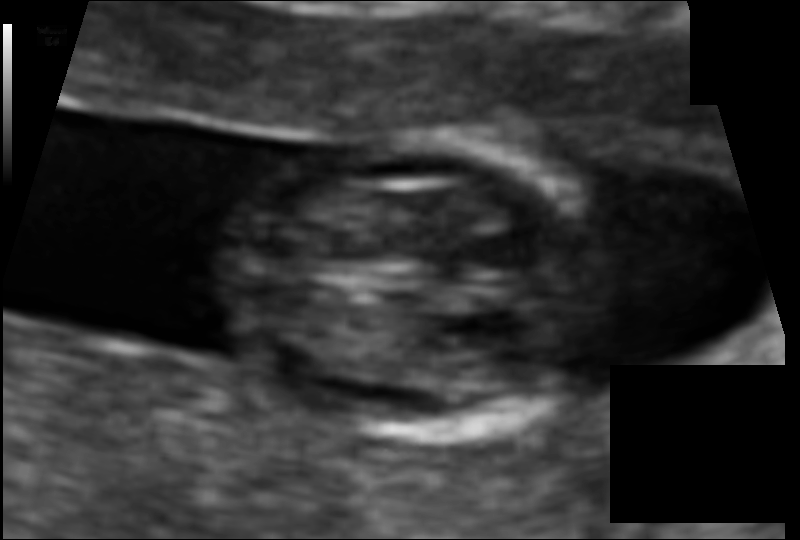
Estimate the fetal head circumference from this 2D ultrasound.

Head circumference: 76.8 mm (image width 53.7 mm).